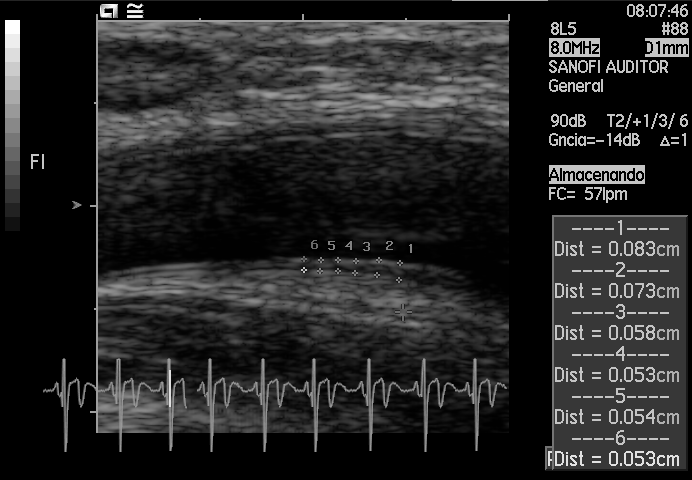
Identify the standard plane in this ultrasound image: fetal abdomen, fetal brain, fetal femur, fetal thorax, maternal cervix, or other. If it's fetal brain and one of the three standard brain planes (trans-thalamic, trans-cerebellum, trans-ventricular), name which.

Other